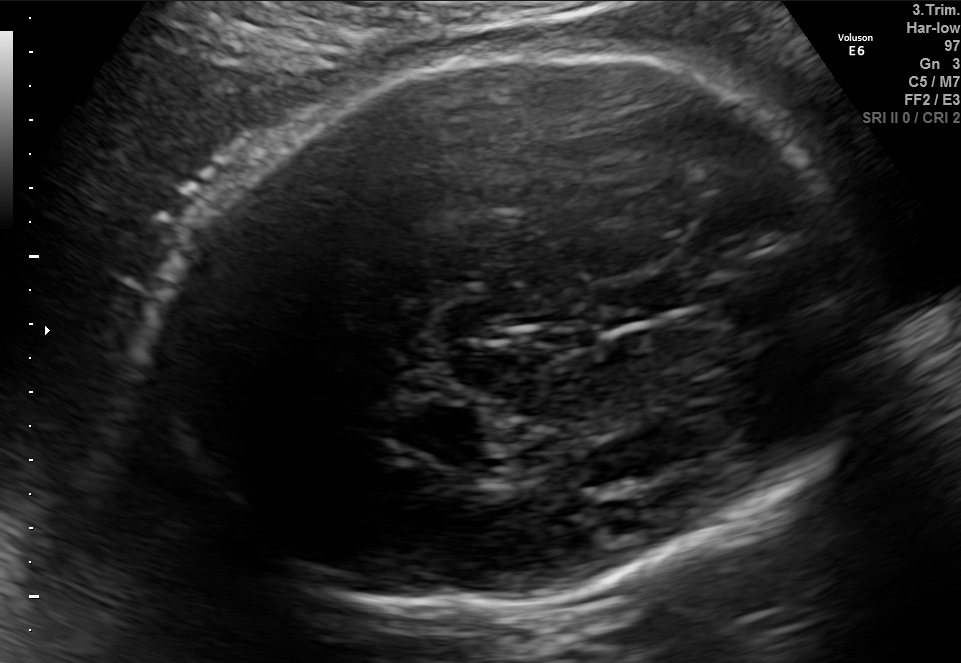
Fetal brain, trans-thalamic plane. Where is the fetal head?

Head bounding box: [150,48,863,607]